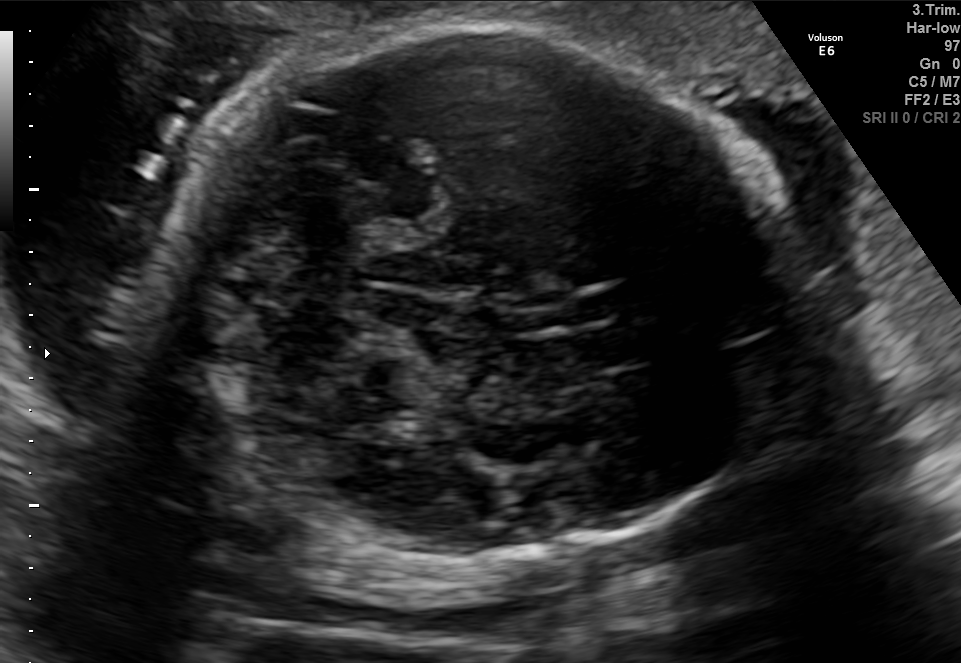
Fetal brain, trans-cerebellum plane. Locate the fetal head.

Head: [162,26,795,561]